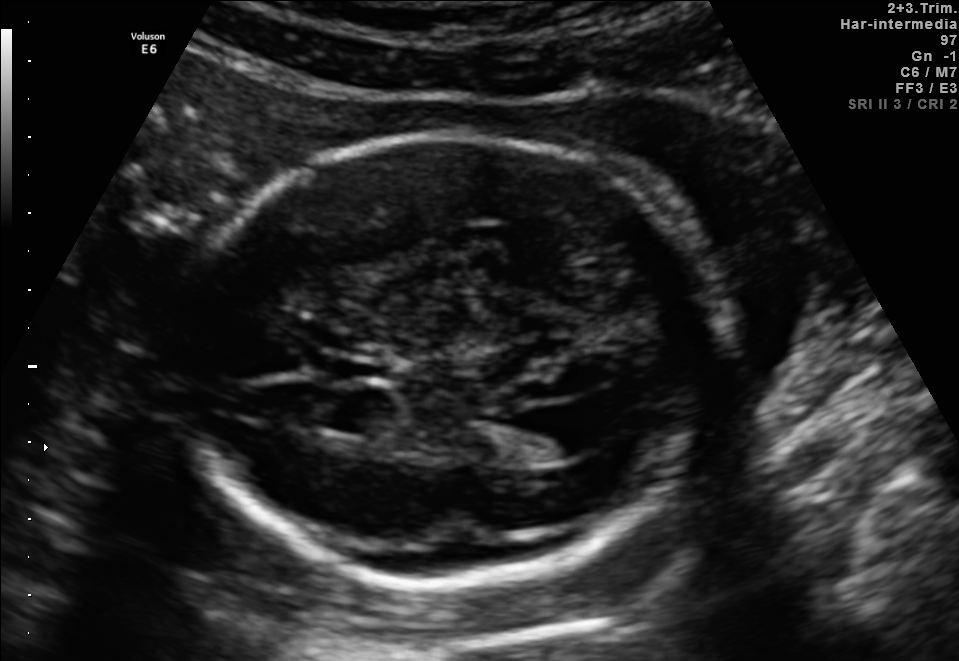
Fetal brain, trans-ventricular plane. Locate the lateral ventricle.

Lateral ventricle: [524,394,619,464]